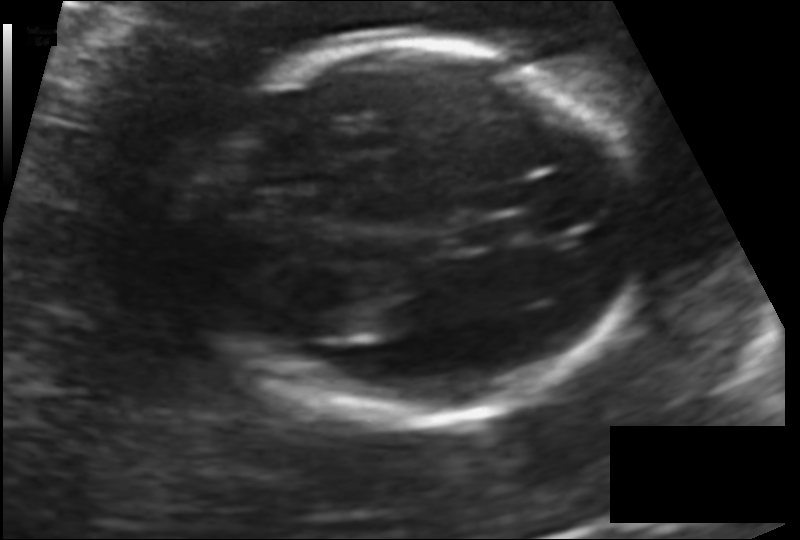
Measure the fetal head circumference shown in this ultrasound image. Image width: 104.5 mm.

Head circumference: 173.2 mm.